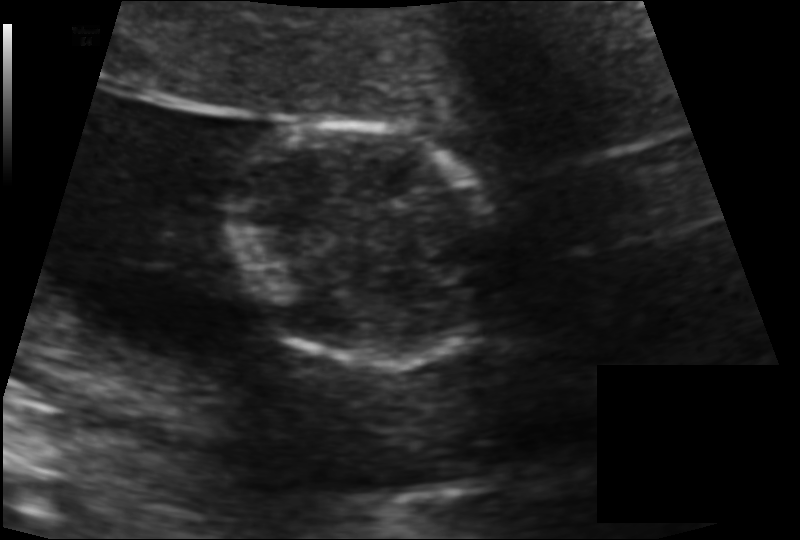
From this fetal ultrasound, estimate the head circumference (image width 91.8 mm).

Head circumference: 96.8 mm.